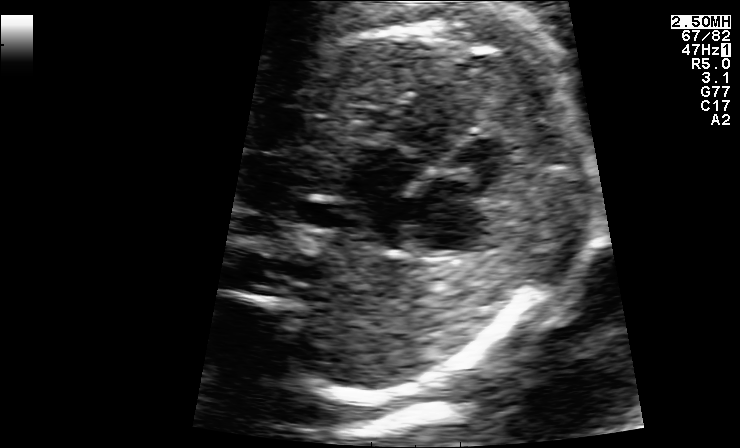
This is a 2D ultrasound frame. Does it show fetal abdomen, fetal brain, fetal femur, fetal thorax, maternal cervix, or other? If it's fetal brain and one of the three standard brain planes (trans-thalamic, trans-cerebellum, trans-ventricular), name which.

Fetal thorax